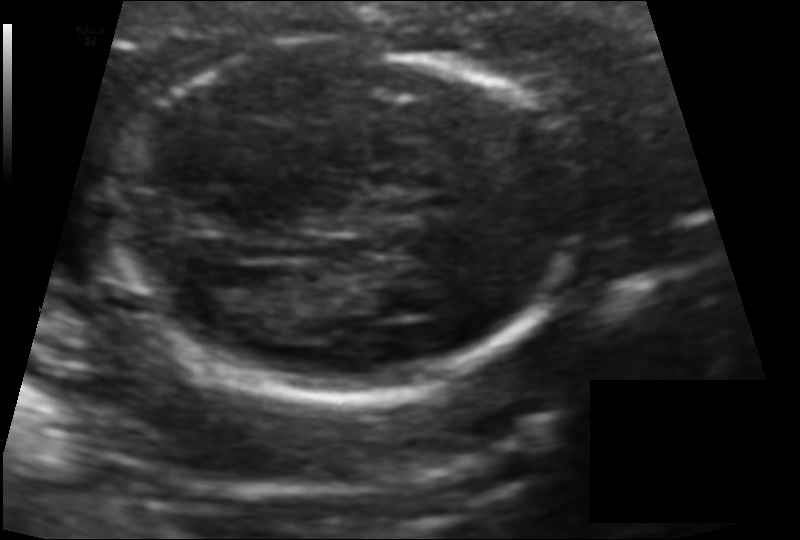
Fetal head ultrasound. Image width: 81.1 mm. Give [x1,y1,x2,y2] bounding boxes for each visible structure among: fetal head, CSP, LV.

Head: [117,42,571,397]